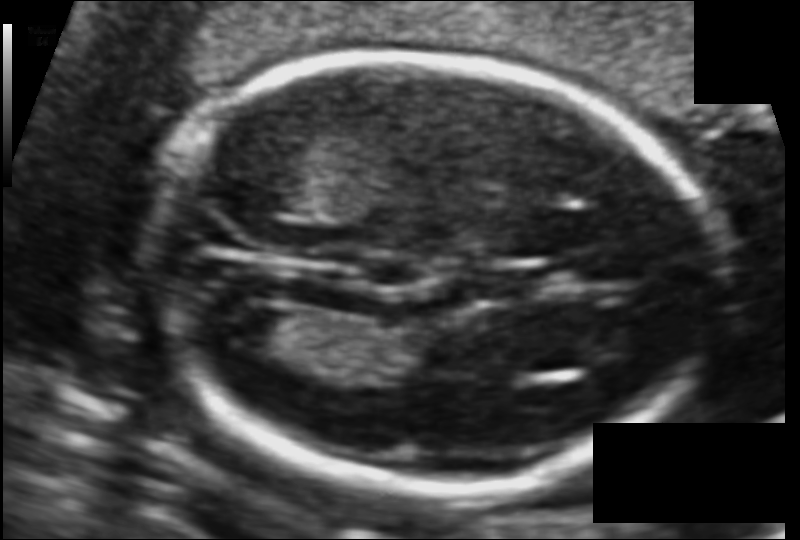
Fetal head ultrasound. Image width: 75.8 mm. Give [x1,y1,x2,y2] bounding boxes for each visible structure among: fetal head, CSP, LV.

Head: [150,52,715,488]
Lateral ventricle: [212,298,300,360]